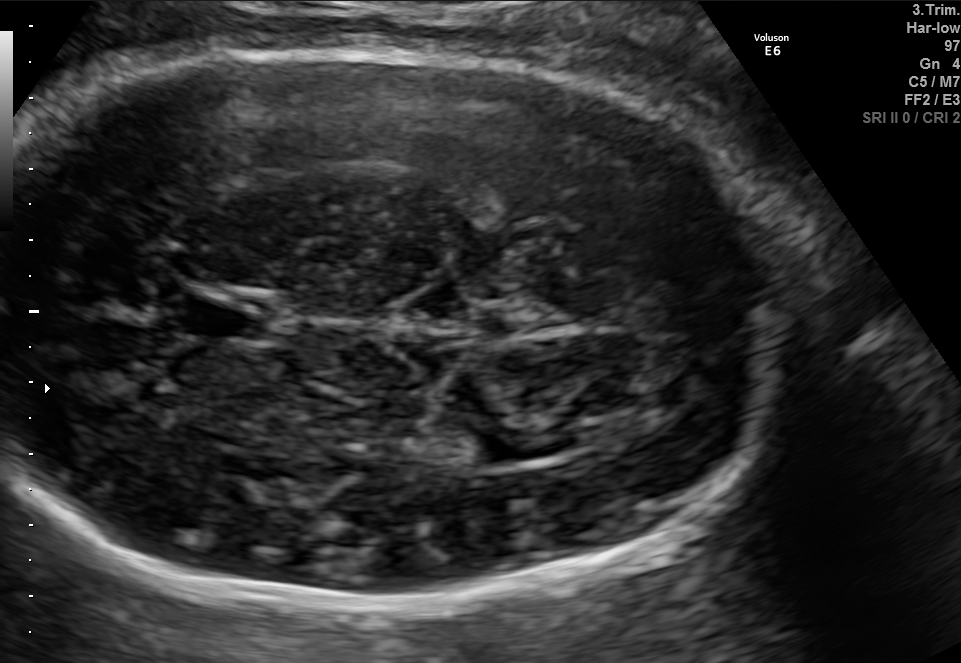
Fetal brain, trans-thalamic plane. Where is the fetal head?

Head bounding box: [4,49,789,614]